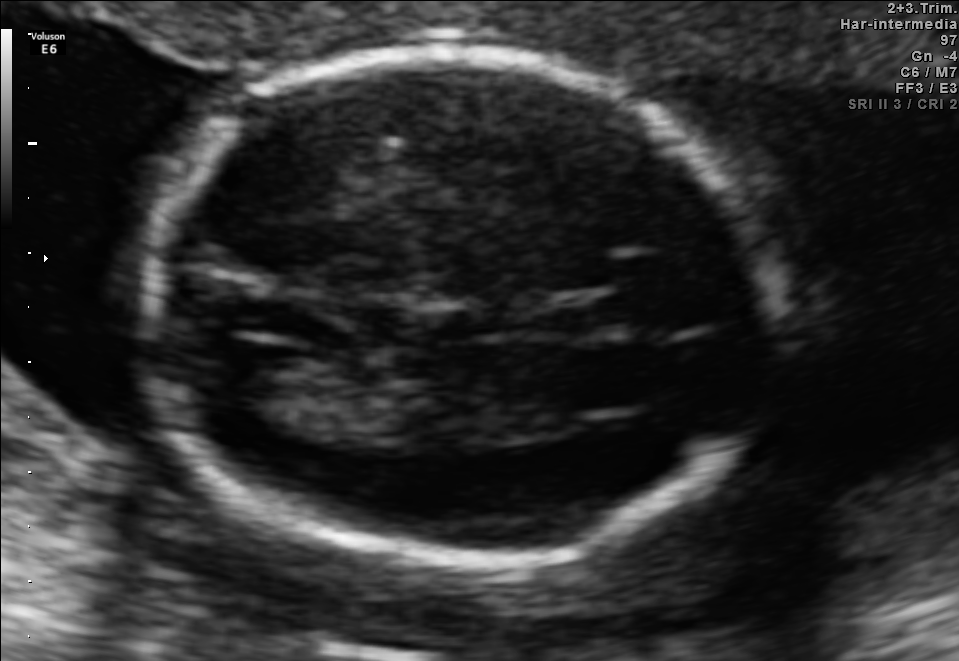
Fetal brain, trans-ventricular plane. Locate the fetal head and, if visible, the cavum septum pellucidum (CSP) and lateral ventricle (LV). Give bounding boxes as [x1,y1,x2,y2].

Head: [124,44,797,579]